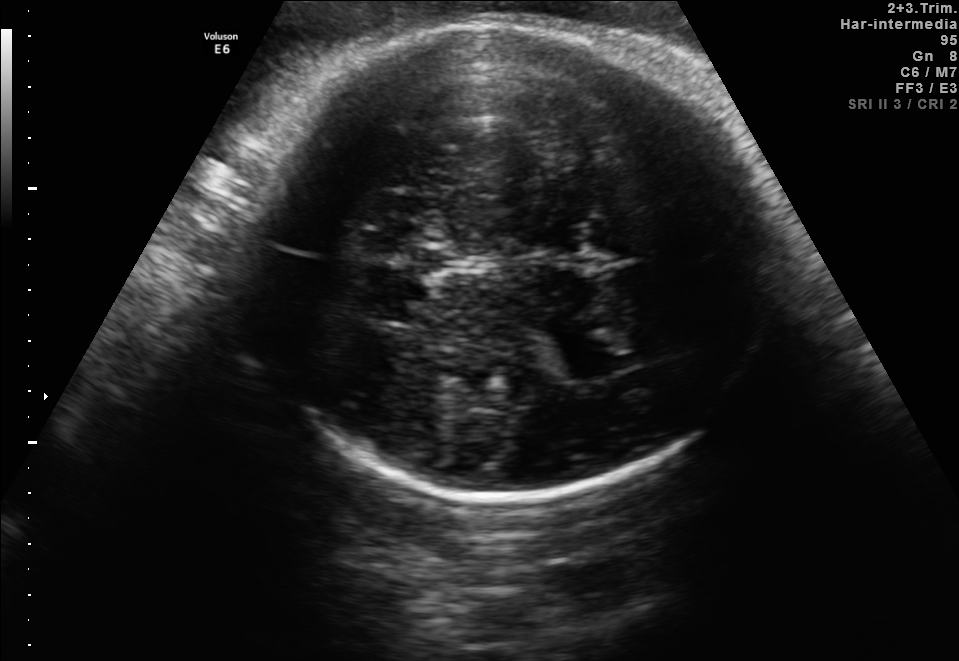
Fetal brain, trans-thalamic plane. Locate the fetal head.

Head: [240,24,781,501]